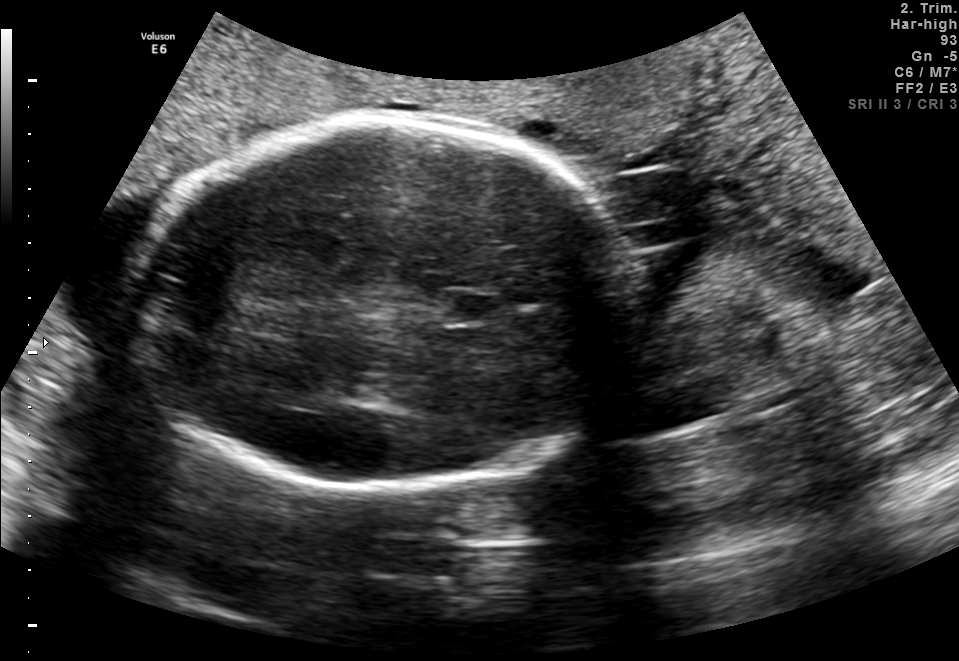
Fetal brain, trans-thalamic plane. Give [x1,y1,x2,y2] bounding boxes for each visible structure among: fetal head, CSP, LV.

Head: [129,119,628,484]
CSP: [444,295,498,322]